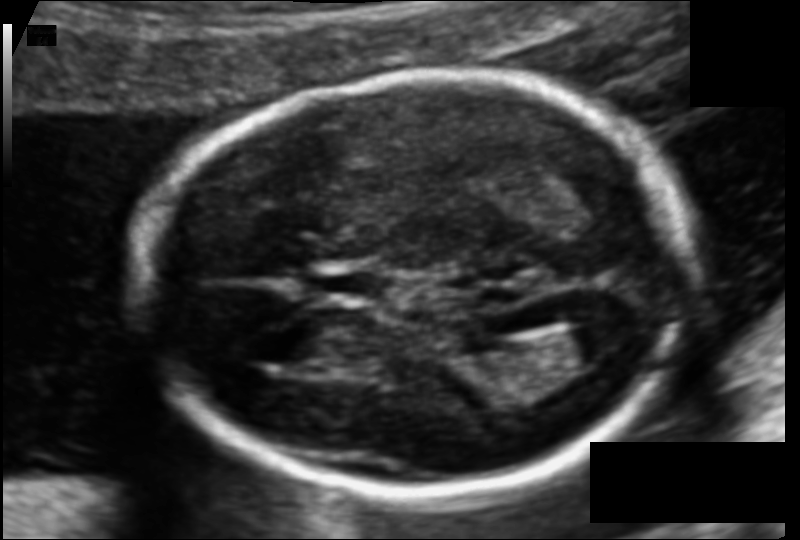
Estimate the fetal head circumference from this 2D ultrasound.

Head circumference: 165.7 mm (image width 83.7 mm).